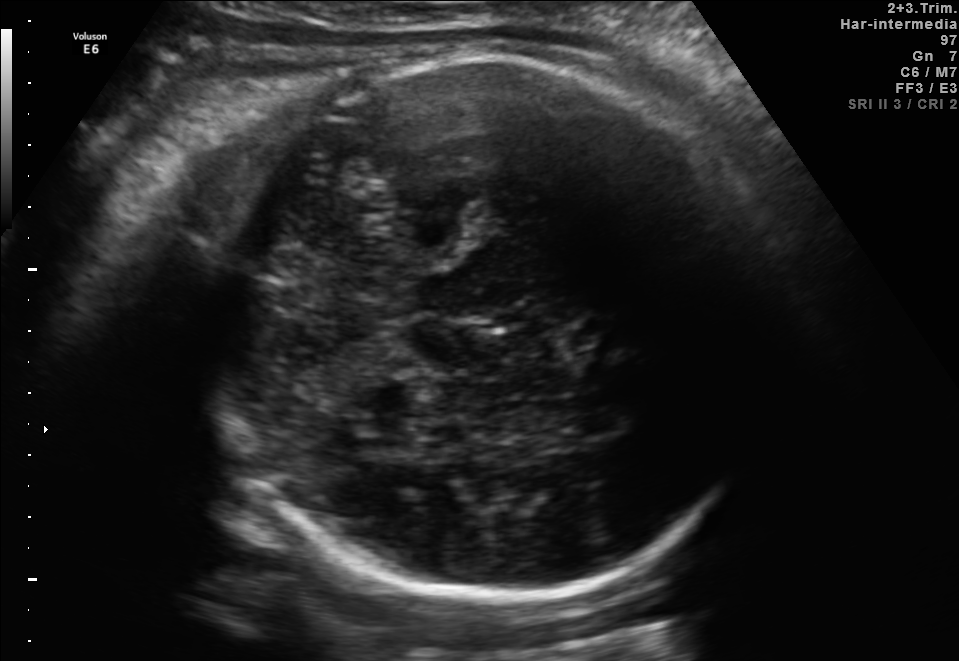
In this fetal brain, trans-cerebellum plane, give bounding boxes for the head outline, cavum septum pellucidum (CSP), and lateral ventricle (LV), where visible.

Head: [214,57,769,602]